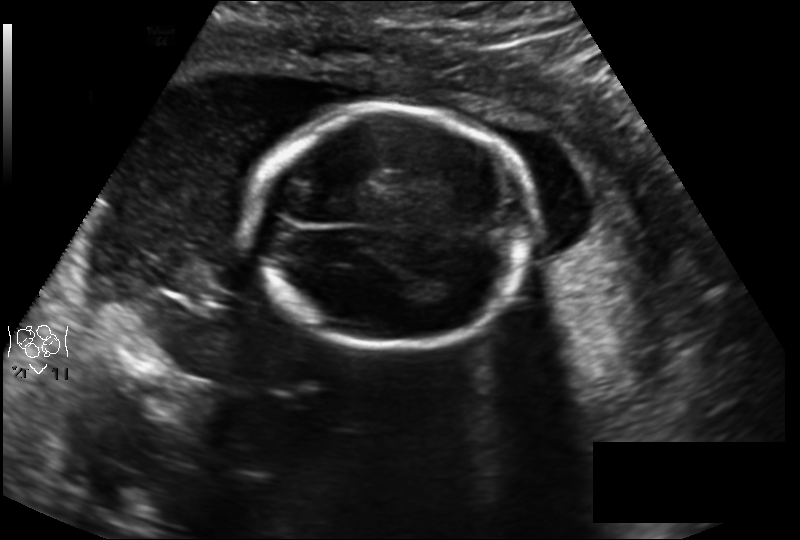
What is the fetal head circumference? Image width is 155.0 mm.

165.8 mm